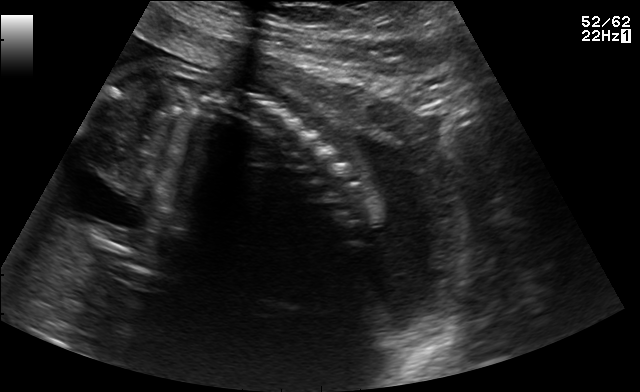
Which standard ultrasound plane is shown: fetal abdomen, fetal brain, fetal femur, fetal thorax, maternal cervix, or other? If it's fetal brain and one of the three standard brain planes (trans-thalamic, trans-cerebellum, trans-ventricular), name which.

Other